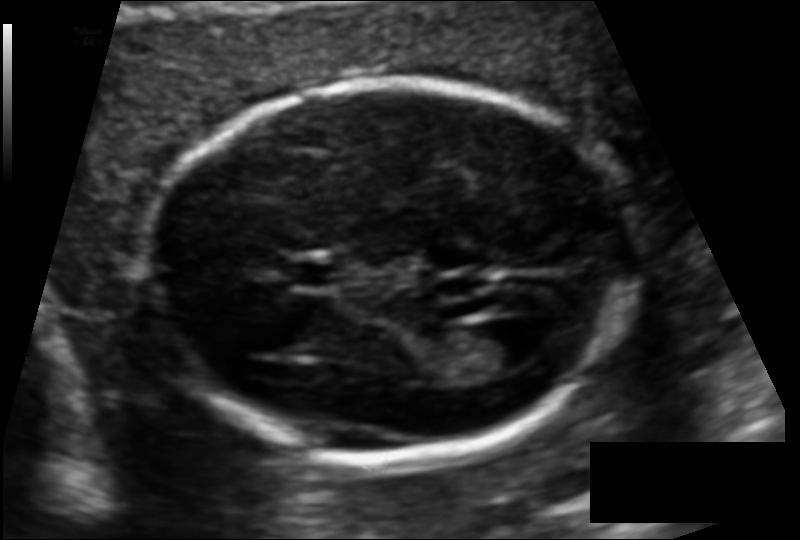
Fetal head ultrasound. Image width: 88.0 mm. Where is the fetal head?

Head bounding box: [147,79,633,457]